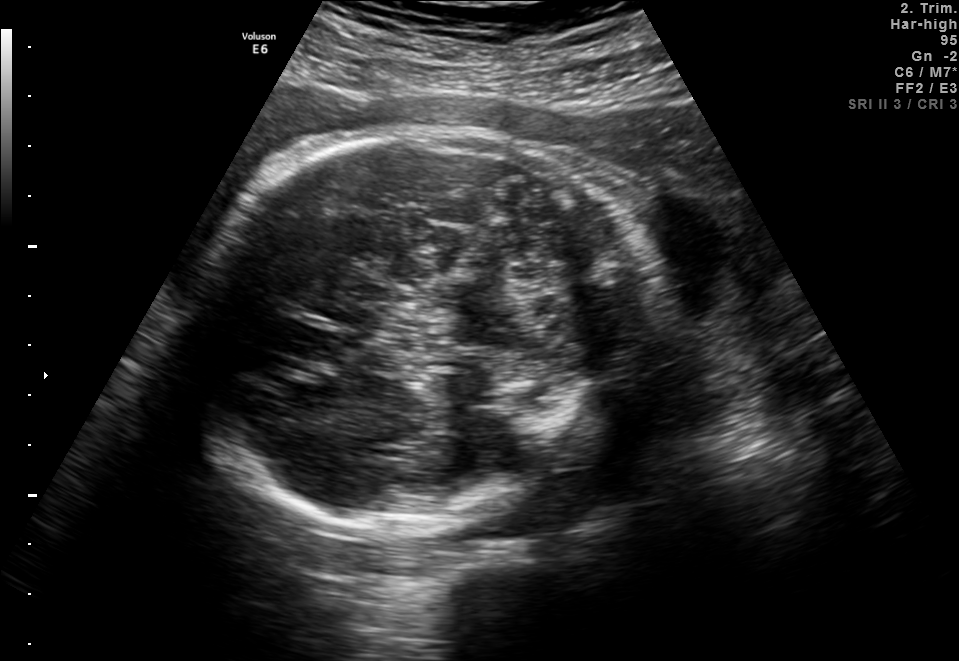
In this fetal brain, trans-thalamic plane, give the bounding box of the fetal head.

[192,130,657,535]